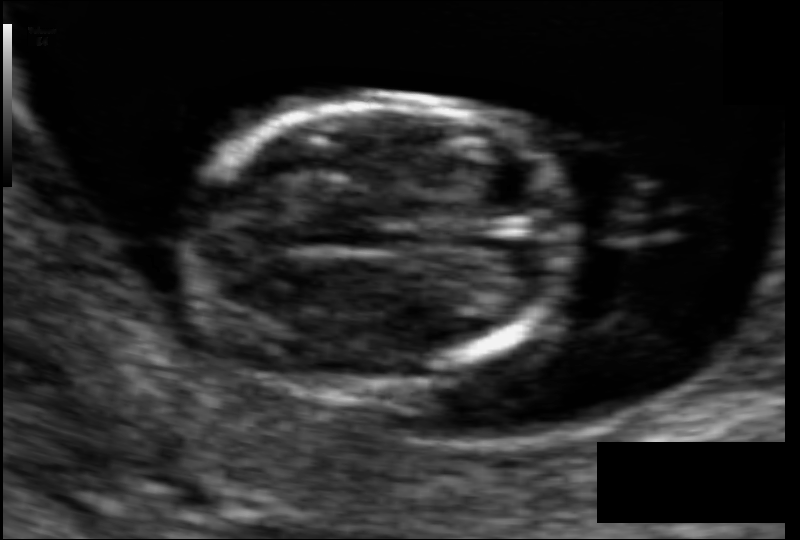
Fetal head ultrasound. Image width: 52.8 mm. Give [x1,y1,x2,y2] bounding boxes for each visible structure among: fetal head, CSP, LV.

Head: [188,100,574,383]